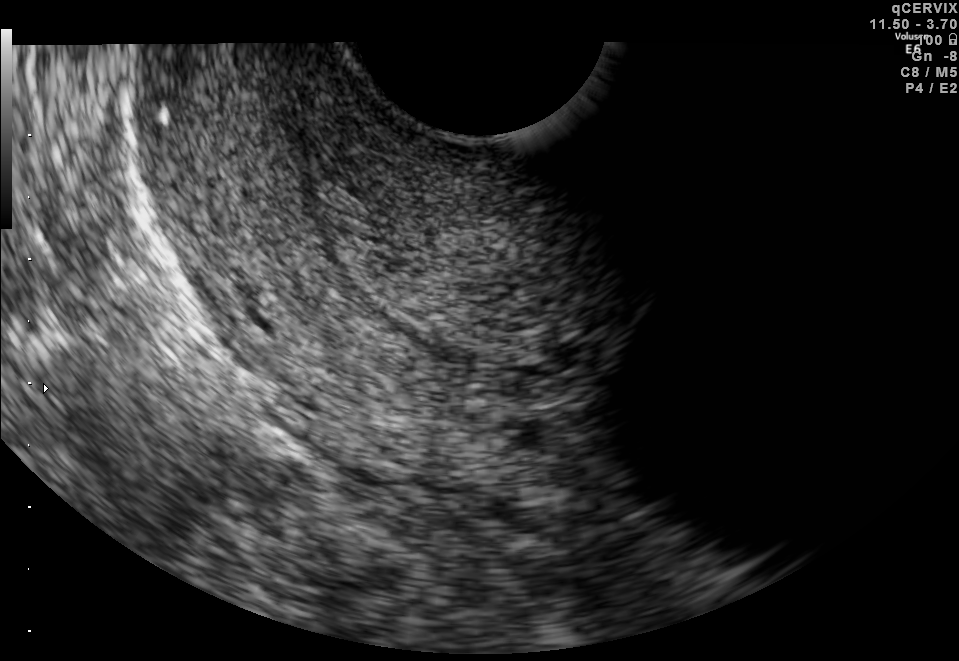
Which standard ultrasound plane is shown: fetal abdomen, fetal brain, fetal femur, fetal thorax, maternal cervix, or other? If it's fetal brain and one of the three standard brain planes (trans-thalamic, trans-cerebellum, trans-ventricular), name which.

Maternal cervix